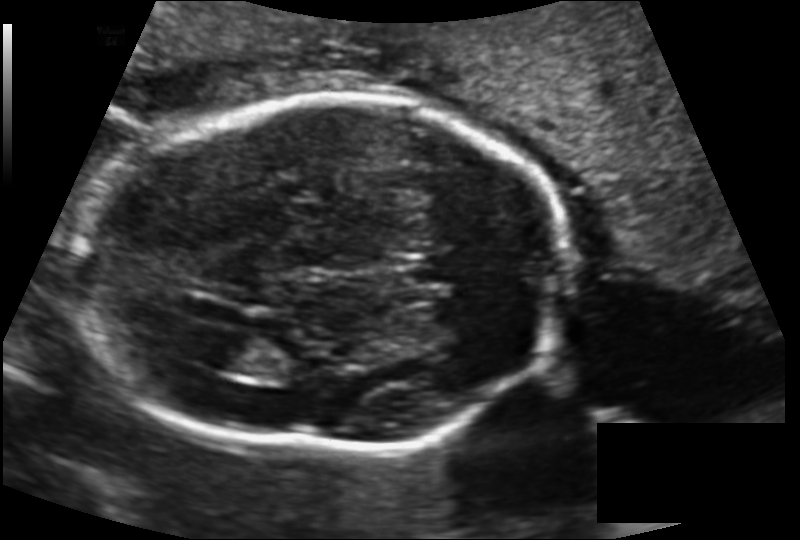
Fetal head ultrasound. Image width: 114.0 mm. Locate the fetal head.

Head: [78,96,572,452]